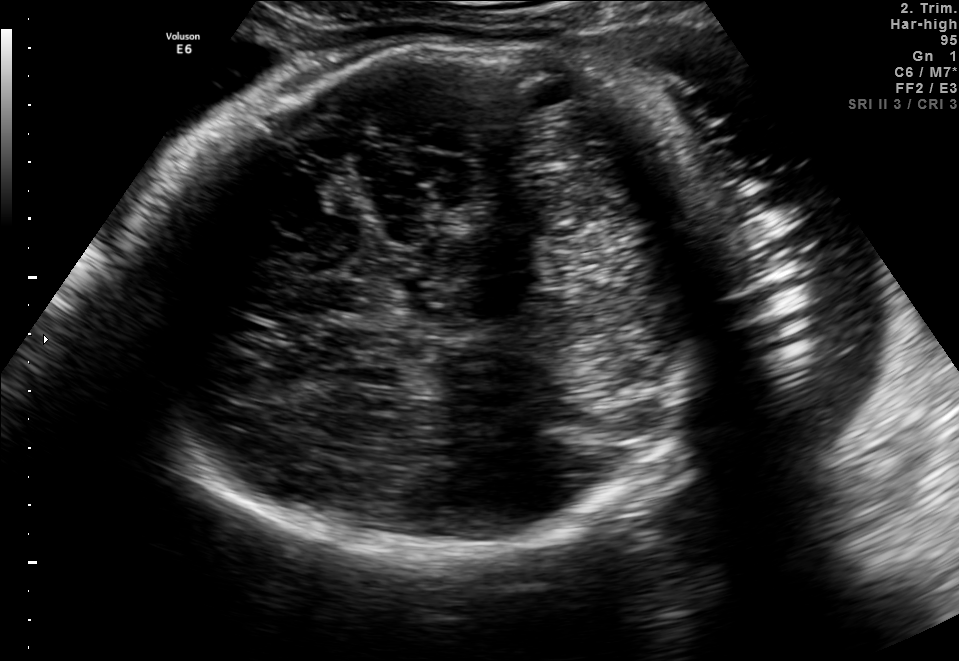
Fetal brain, trans-thalamic plane. Where is the fetal head?

Head bounding box: [129,35,796,560]